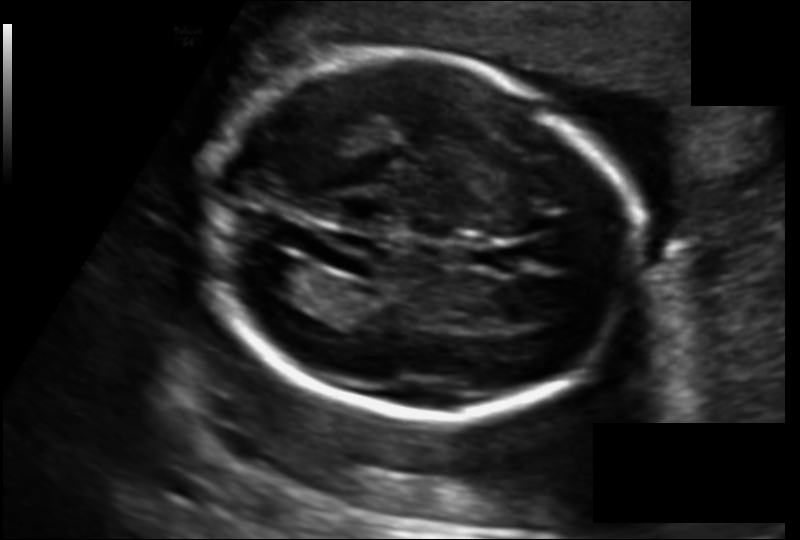
Estimate the fetal head circumference from this 2D ultrasound.

Head circumference: 174.4 mm (image width 107.9 mm).